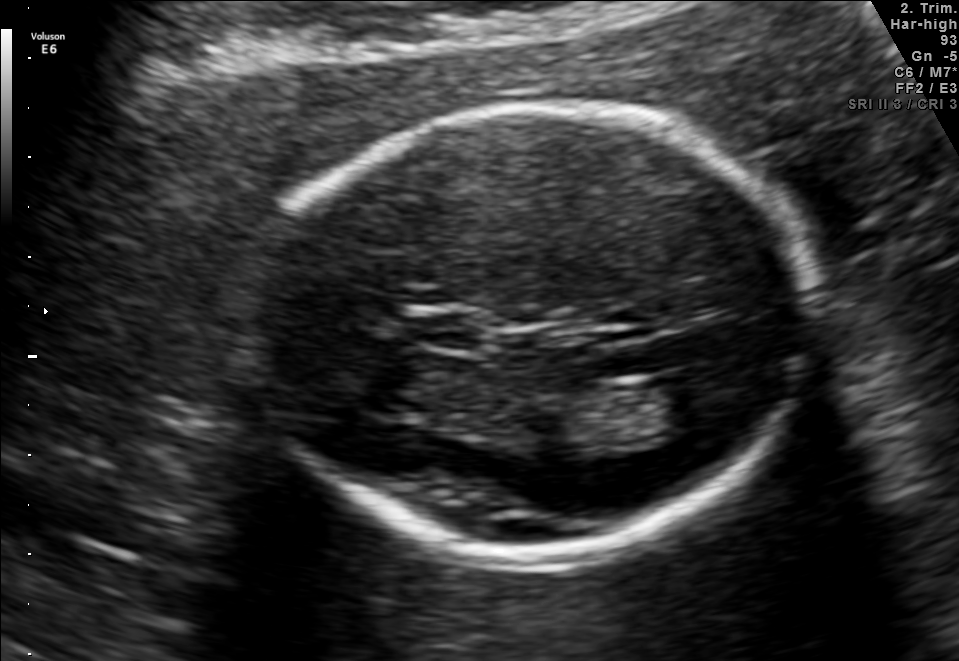
In this fetal brain, trans-thalamic plane, give bounding boxes for the head outline, cavum septum pellucidum (CSP), and lateral ventricle (LV), where visible.

Head: [253,105,810,550]
CSP: [415,313,482,349]
Lateral ventricle: [604,370,714,444]